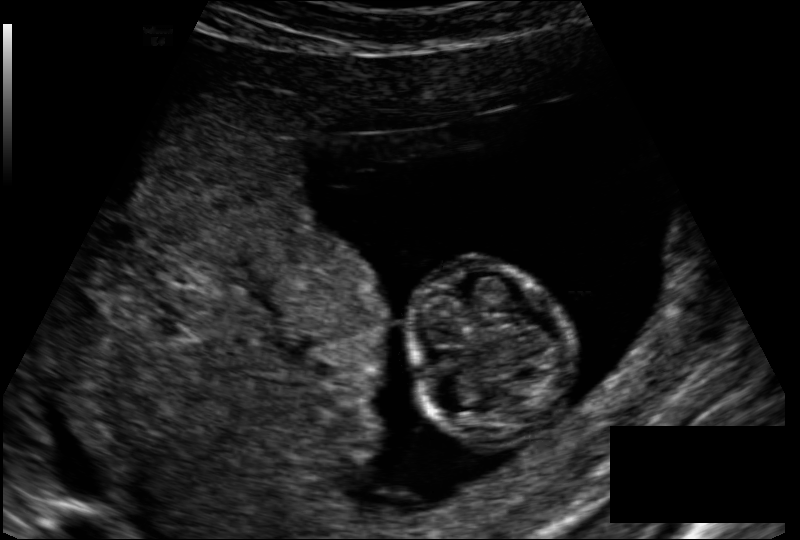
Fetal head ultrasound. Image width: 102.1 mm. Locate the fetal head and, if visible, the cavum septum pellucidum (CSP) and lateral ventricle (LV). Give bounding boxes as [x1,y1,x2,y2].

Head: [408,260,567,439]